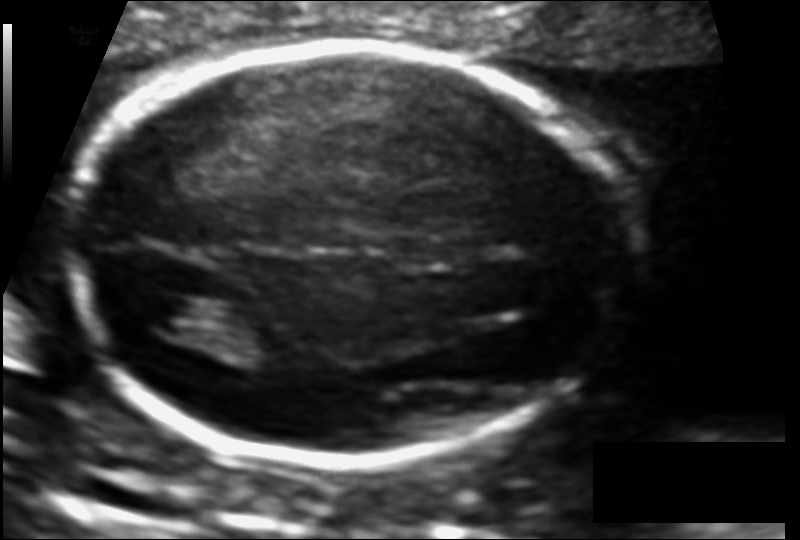
Fetal head ultrasound. Image width: 88.9 mm. Locate the cavum septum pellucidum.

CSP: [391,236,464,269]